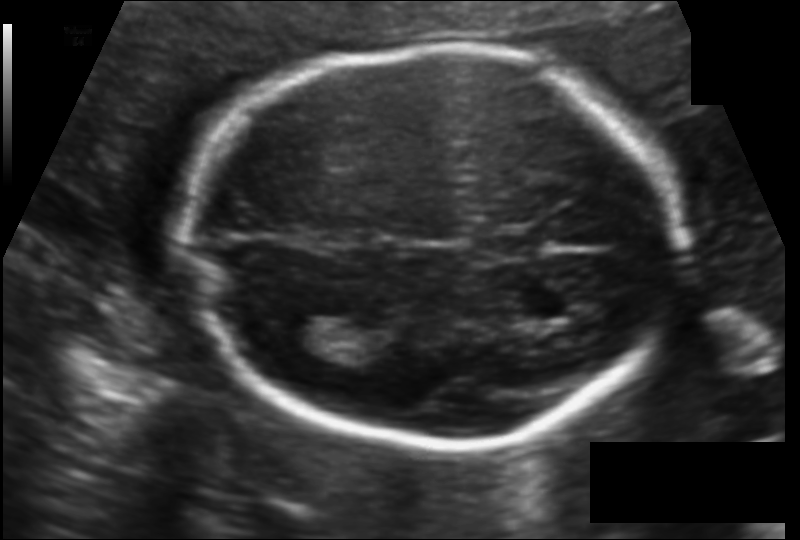
Fetal head ultrasound. Image width: 99.4 mm. Locate the cavum septum pellucidum.

CSP: [478,226,544,262]